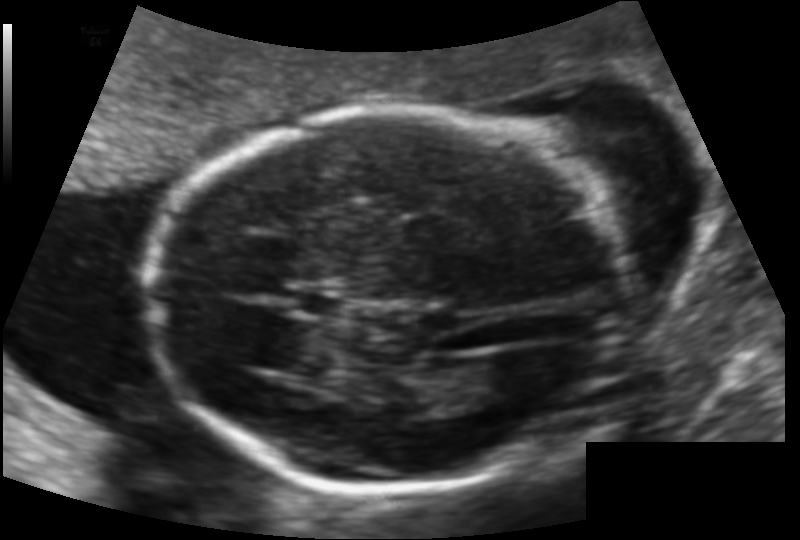
Fetal head ultrasound. Image width: 94.5 mm. Where is the fetal head?

Head bounding box: [150,109,620,491]